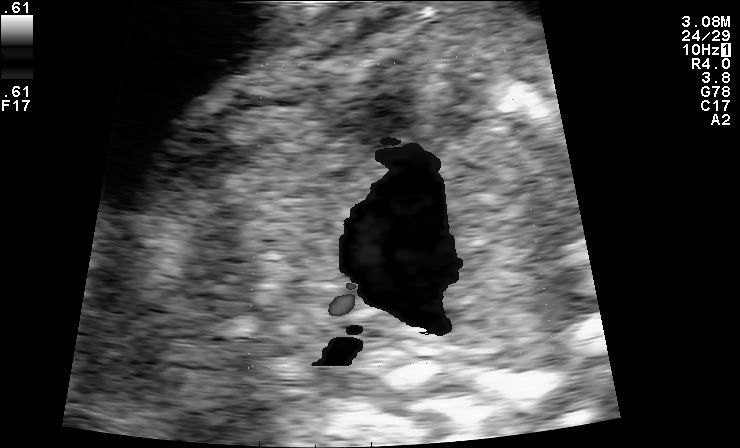
Identify the standard plane in this ultrasound image: fetal abdomen, fetal brain, fetal femur, fetal thorax, maternal cervix, or other. If it's fetal brain and one of the three standard brain planes (trans-thalamic, trans-cerebellum, trans-ventricular), name which.

Other